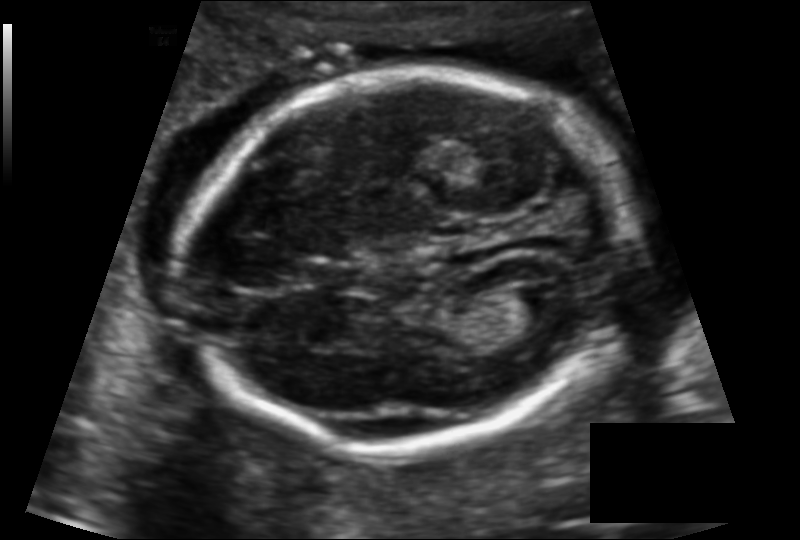
What is the fetal head circumference? Image width is 99.3 mm.

167.2 mm